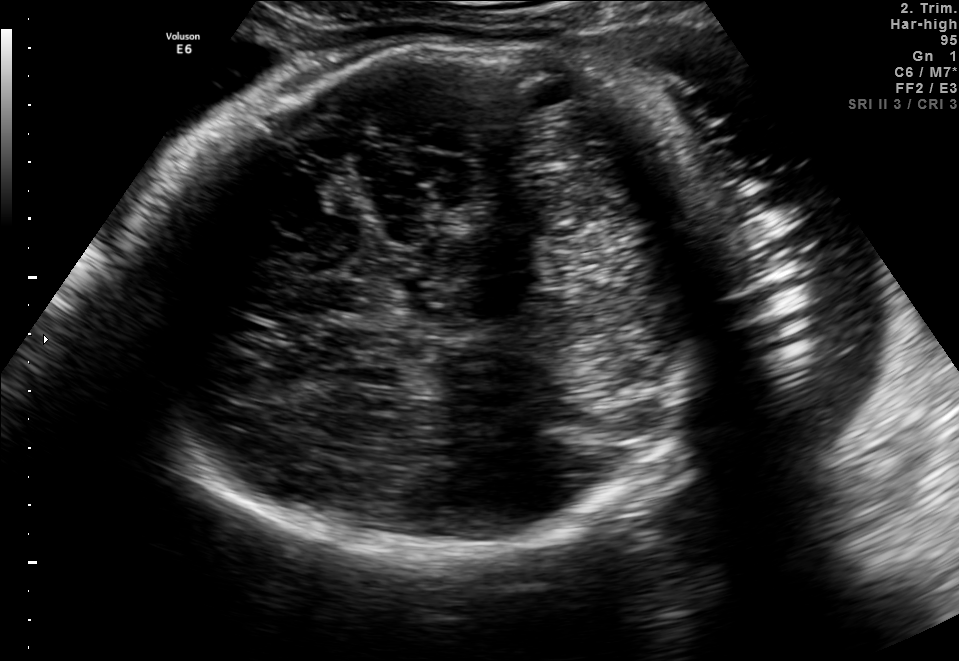
Fetal brain, trans-thalamic plane. Give [x1,y1,x2,y2] bounding boxes for each visible structure among: fetal head, CSP, LV.

Head: [129,35,796,560]